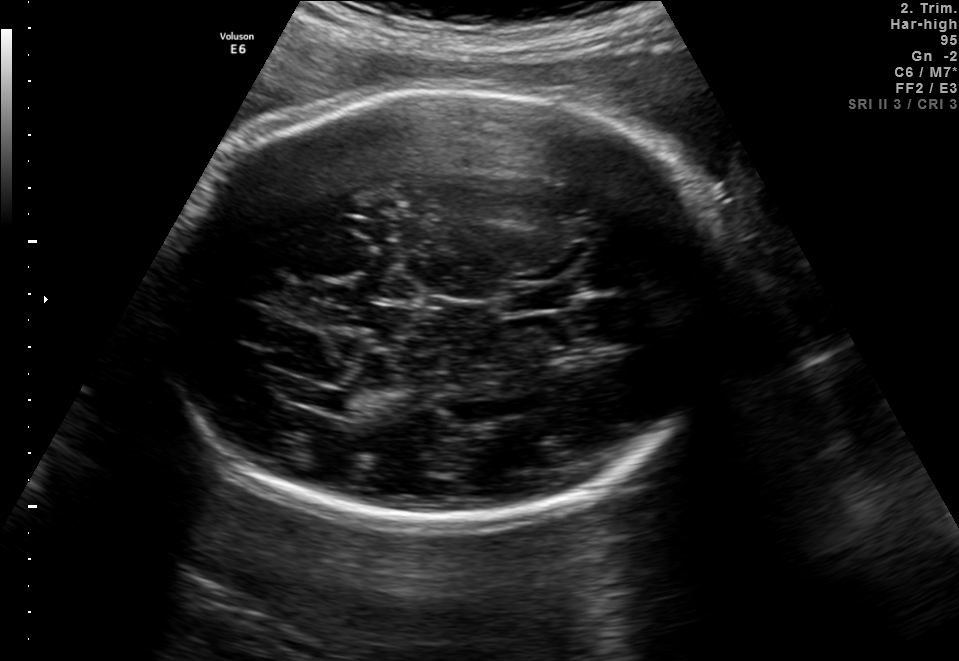
Fetal brain, trans-thalamic plane. Locate the fetal head and, if visible, the cavum septum pellucidum (CSP) and lateral ventricle (LV). Give bounding boxes as [x1,y1,x2,y2].

Head: [160,89,731,524]
CSP: [504,284,568,312]
Lateral ventricle: [284,377,357,419]